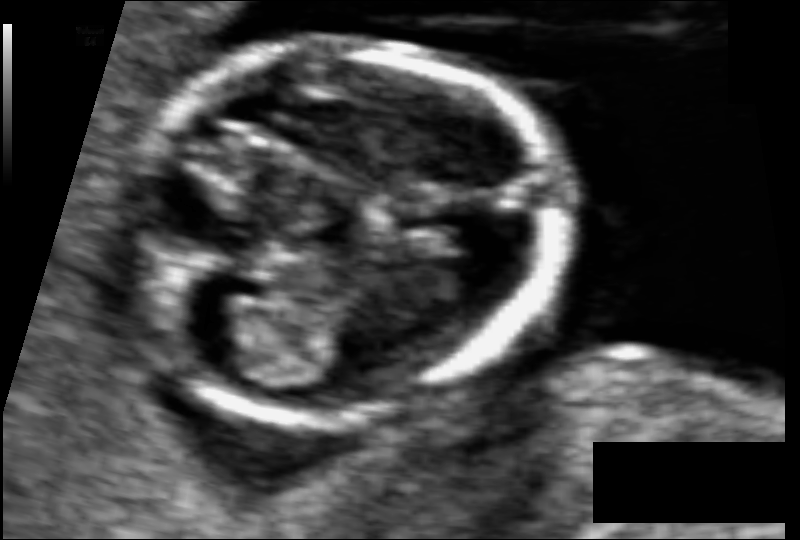
Estimate the fetal head circumference from this 2D ultrasound.

Head circumference: 79.5 mm (image width 47.6 mm).